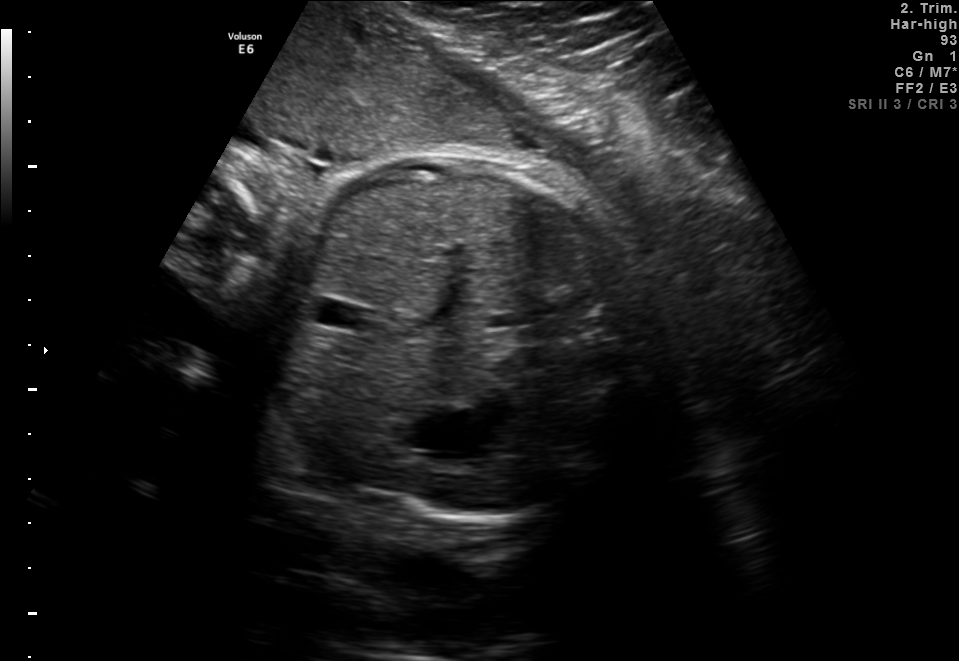
This is a 2D ultrasound frame. Does it show fetal abdomen, fetal brain, fetal femur, fetal thorax, maternal cervix, or other? If it's fetal brain and one of the three standard brain planes (trans-thalamic, trans-cerebellum, trans-ventricular), name which.

Fetal abdomen